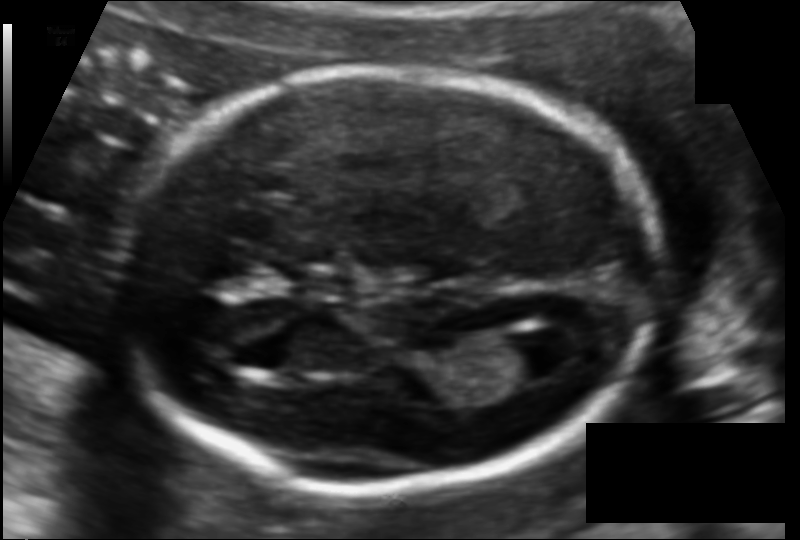
Fetal head ultrasound. Image width: 85.9 mm. Locate the fetal head.

Head: [113,70,660,488]